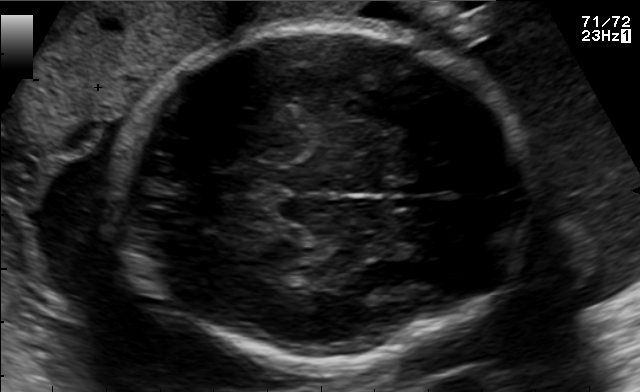
Fetal brain, trans-thalamic plane. Locate the fetal head and, if visible, the cavum septum pellucidum (CSP) and lateral ventricle (LV). Give bounding boxes as [x1,y1,x2,y2].

Head: [112,27,528,364]